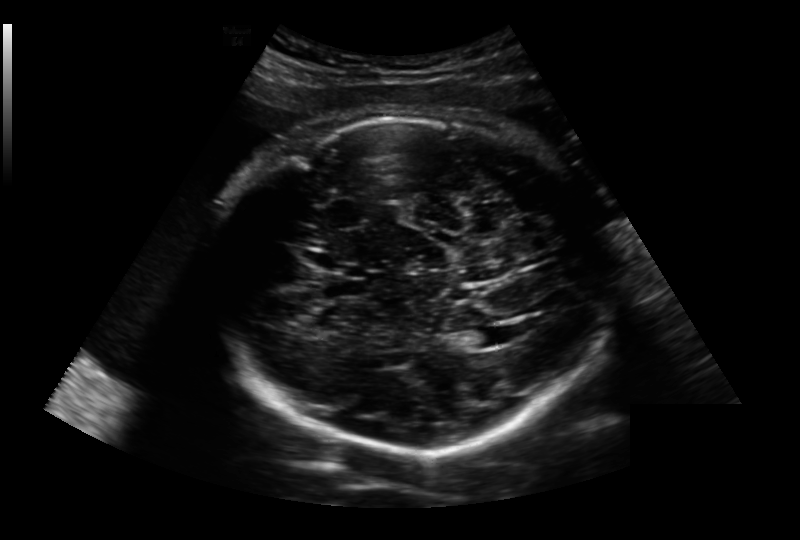
Fetal head ultrasound. Image width: 188.7 mm. Give [x1,y1,x2,y2] bounding boxes for each visible structure among: fetal head, CSP, LV.

Head: [208,115,609,454]
CSP: [320,277,372,300]
Lateral ventricle: [461,324,509,351]